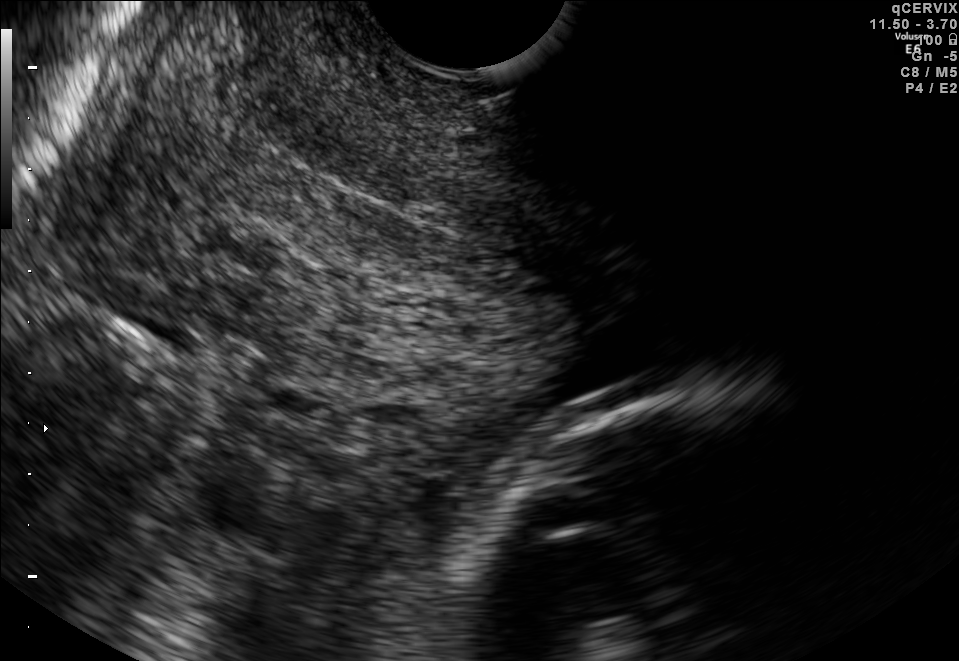
Classify this ultrasound image as one of these — fetal abdomen, fetal brain, fetal femur, fetal thorax, maternal cervix, or other. If it's fetal brain and one of the three standard brain planes (trans-thalamic, trans-cerebellum, trans-ventricular), name which.

Maternal cervix